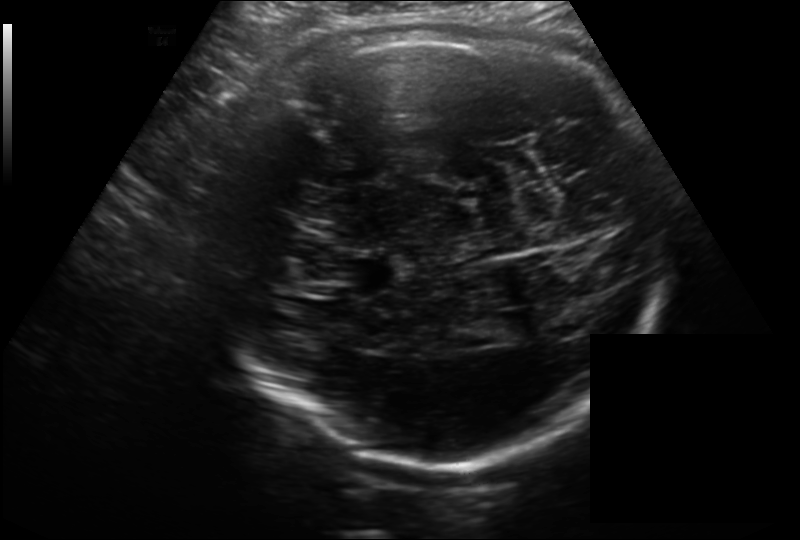
Fetal head ultrasound. Image width: 171.5 mm. Where is the cavum septum pellucidum?

CSP bounding box: [336,254,400,293]